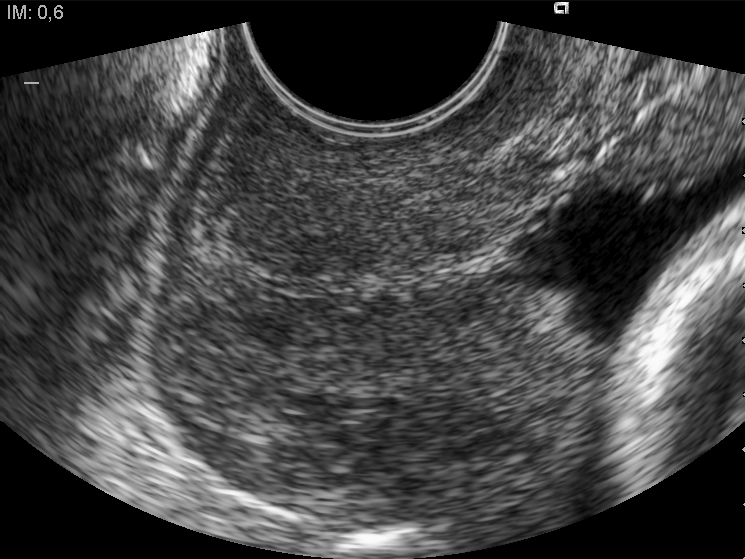
Which standard ultrasound plane is shown: fetal abdomen, fetal brain, fetal femur, fetal thorax, maternal cervix, or other? If it's fetal brain and one of the three standard brain planes (trans-thalamic, trans-cerebellum, trans-ventricular), name which.

Maternal cervix